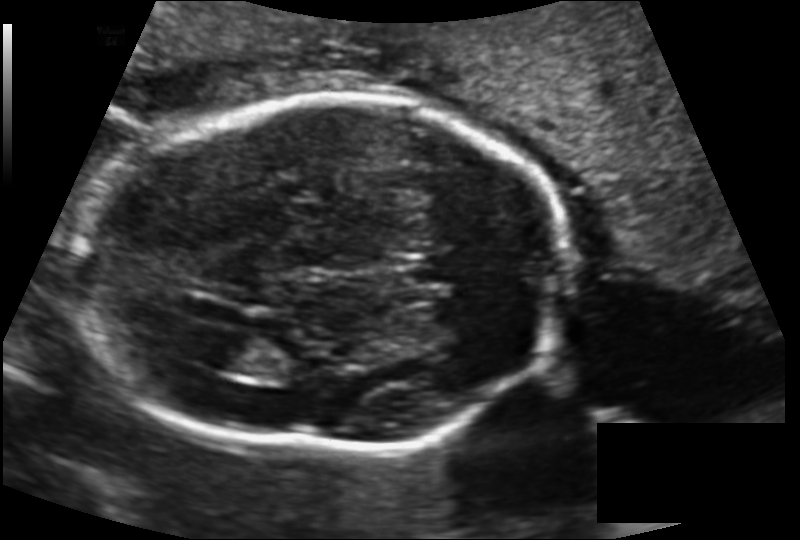
Measure the fetal head circumference shown in this ultrasound image. Image width: 114.0 mm.

Head circumference: 194.6 mm.